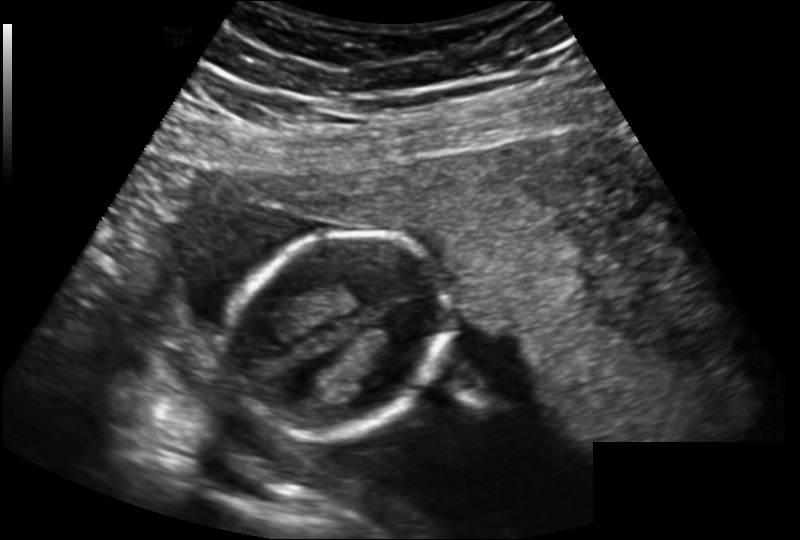
Estimate the fetal head circumference from this 2D ultrasound. Image width: 146.2 mm.

Head circumference: 125.2 mm.